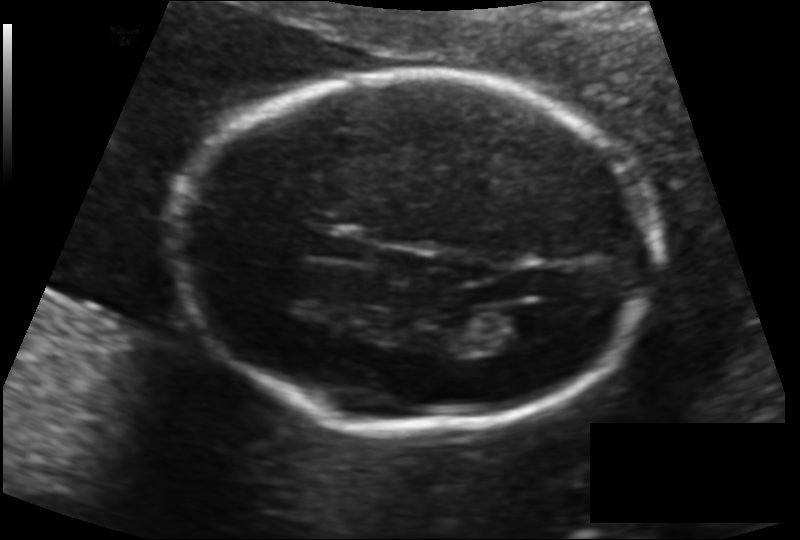
Measure the fetal head circumference shown in this ultrasound image. Image width: 107.4 mm.

Head circumference: 181.6 mm.